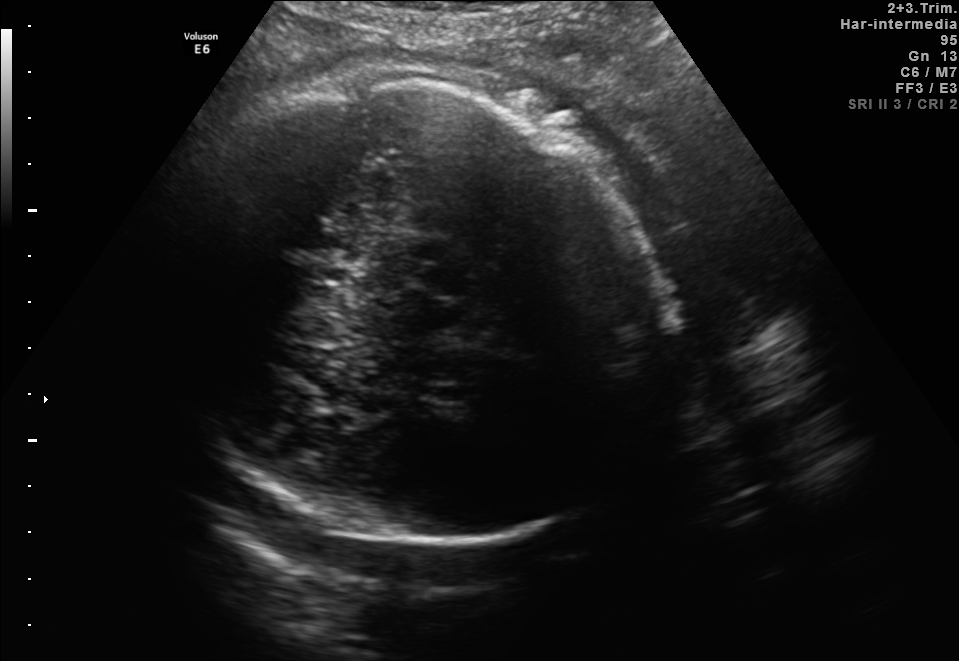
Fetal brain, trans-thalamic plane. Give [x1,y1,x2,y2] bounding boxes for each visible structure among: fetal head, CSP, LV.

Head: [140,83,677,542]